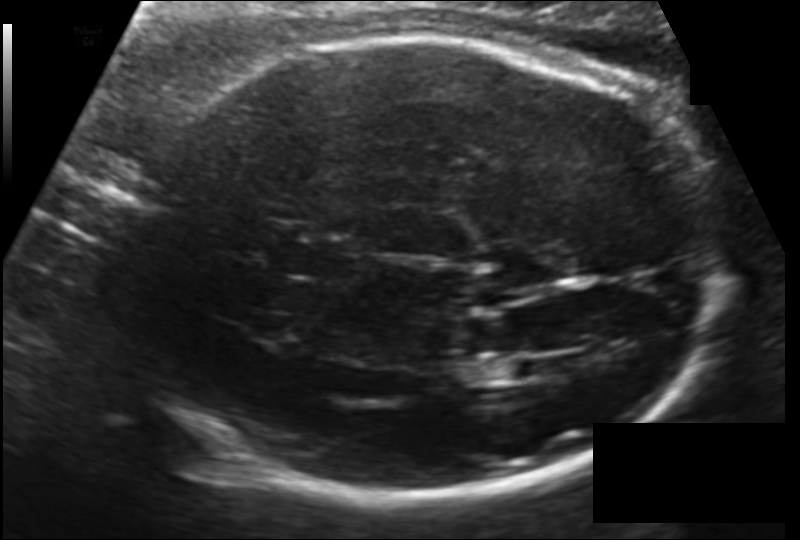
In this fetal head ultrasound, give bounding boxes for the head outline, cavum septum pellucidum (CSP), and lateral ventricle (LV), where visible. Image width: 120.6 mm.

Head: [122,38,723,501]
CSP: [282,241,355,277]
Lateral ventricle: [510,353,556,384]